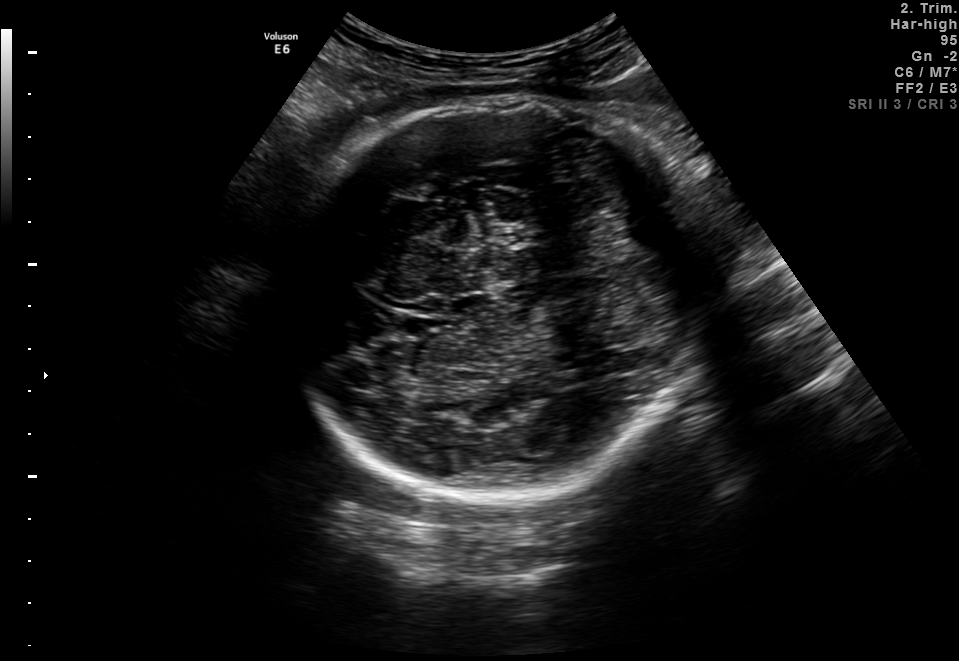
Fetal brain, trans-thalamic plane. Give [x1,y1,x2,y2] bounding boxes for each visible structure among: fetal head, CSP, LV.

Head: [281,99,706,496]